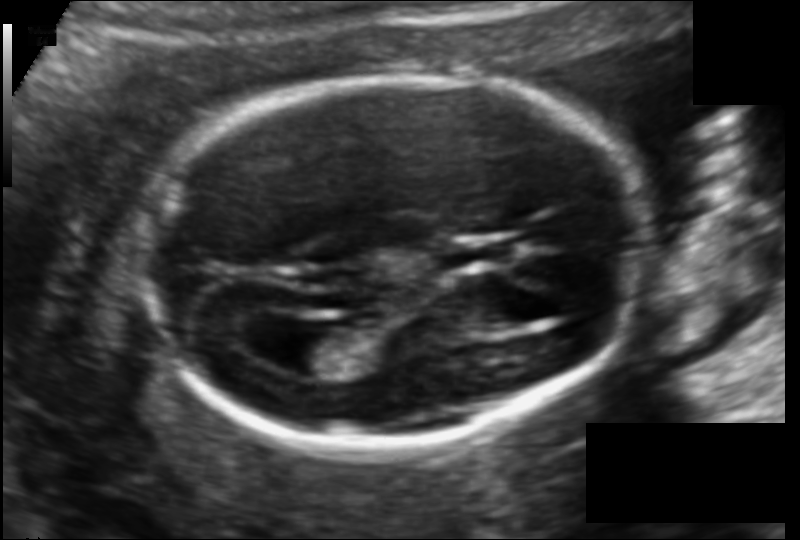
Fetal head ultrasound. Image width: 91.5 mm. Where is the cavum septum pellucidum?

CSP bounding box: [441,237,507,273]